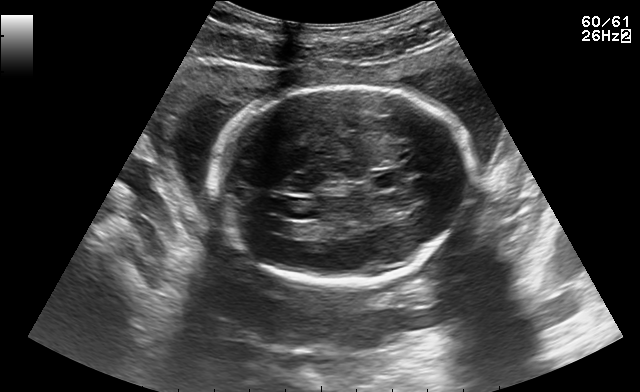
In this fetal brain, trans-ventricular plane, give bounding boxes for the head outline, cavum septum pellucidum (CSP), and lateral ventricle (LV), where visible.

Head: [205,84,472,286]
CSP: [373,172,397,190]
Lateral ventricle: [263,217,290,234]